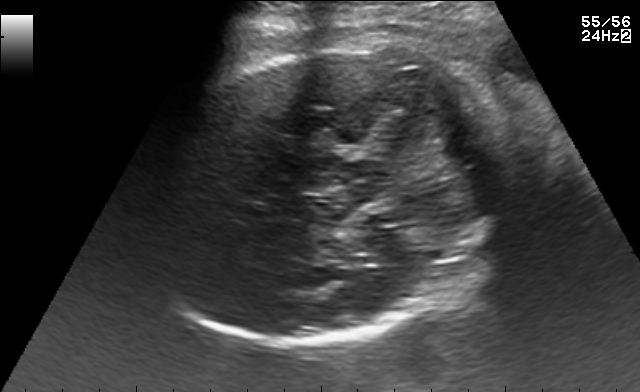
Fetal brain, trans-cerebellum plane. Locate the fetal head and, if visible, the cavum septum pellucidum (CSP) and lateral ventricle (LV). Give bounding boxes as [x1,y1,x2,y2].

Head: [153,46,499,344]